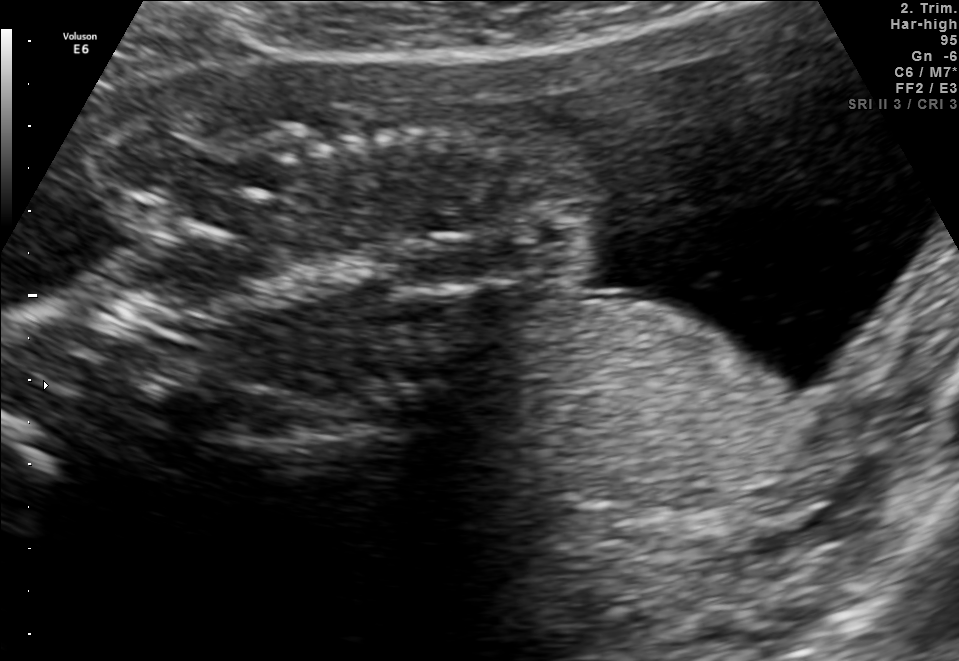
Which standard ultrasound plane is shown: fetal abdomen, fetal brain, fetal femur, fetal thorax, maternal cervix, or other? If it's fetal brain and one of the three standard brain planes (trans-thalamic, trans-cerebellum, trans-ventricular), name which.

Other